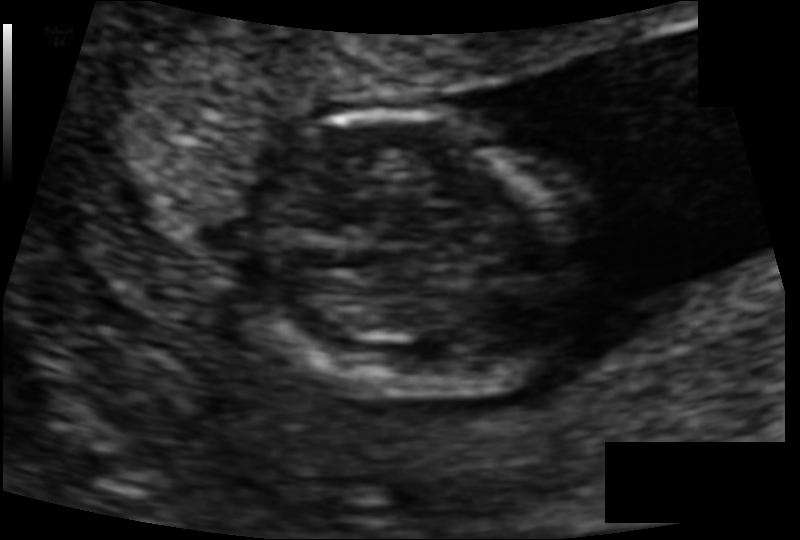
Fetal head ultrasound. Image width: 62.1 mm. Give [x1,y1,x2,y2] bounding boxes for each visible structure among: fetal head, CSP, LV.

Head: [247,114,596,399]